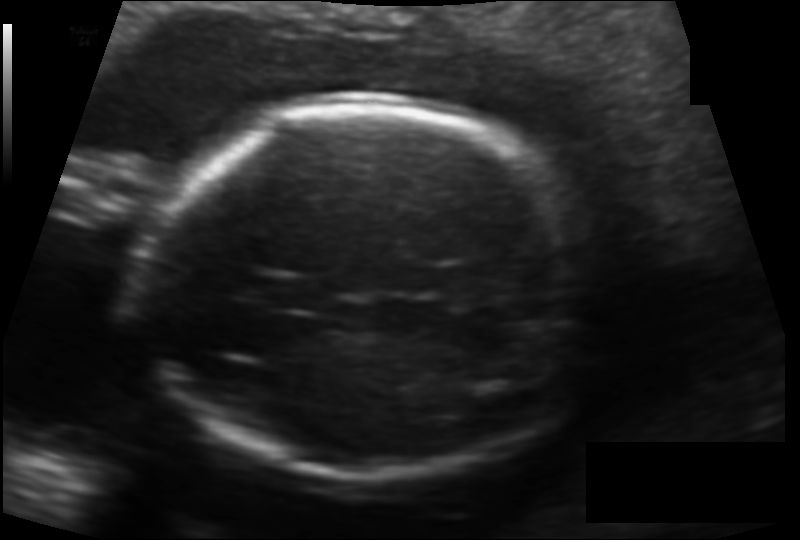
Fetal head ultrasound. Image width: 105.8 mm. Give [x1,y1,x2,y2] bounding boxes for each visible structure among: fetal head, CSP, LV.

Head: [143,101,593,483]